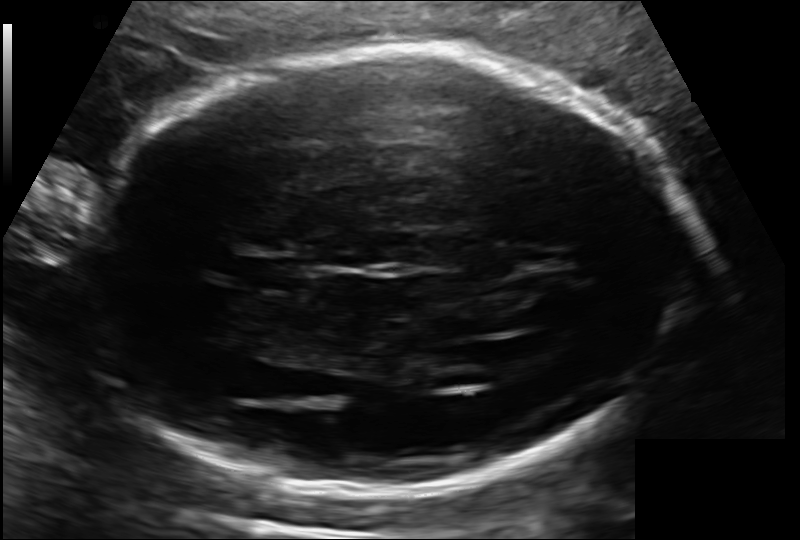
Fetal head ultrasound. Image width: 114.4 mm. Where is the lateral ventricle?

Lateral ventricle bounding box: [507,320,591,381]